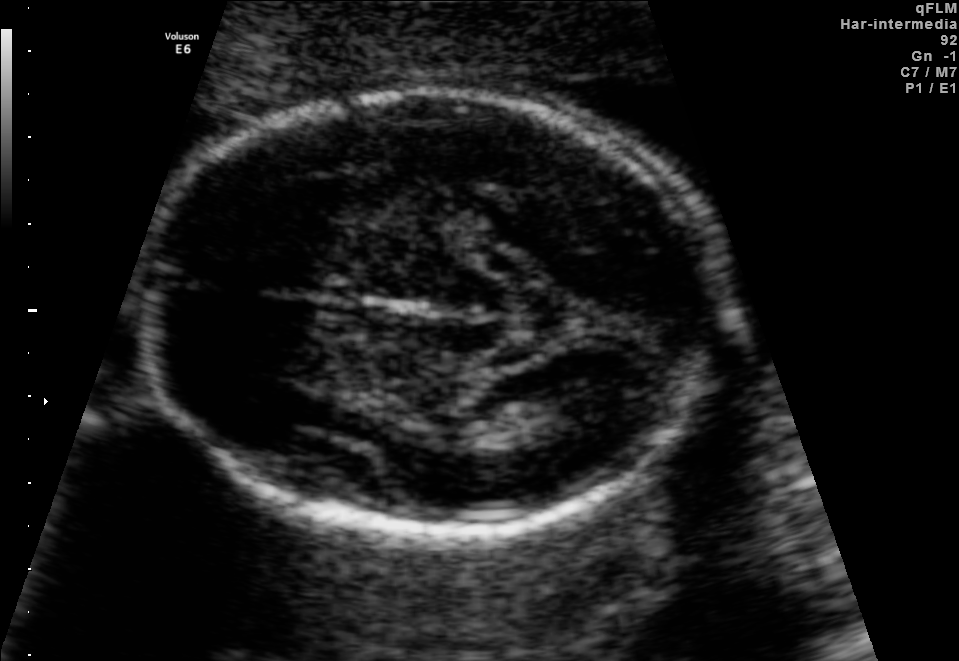
Fetal brain, trans-thalamic plane. Locate the fetal head and, if visible, the cavum septum pellucidum (CSP) and lateral ventricle (LV). Give bounding boxes as [x1,y1,x2,y2].

Head: [144,91,715,528]
Lateral ventricle: [521,371,625,446]